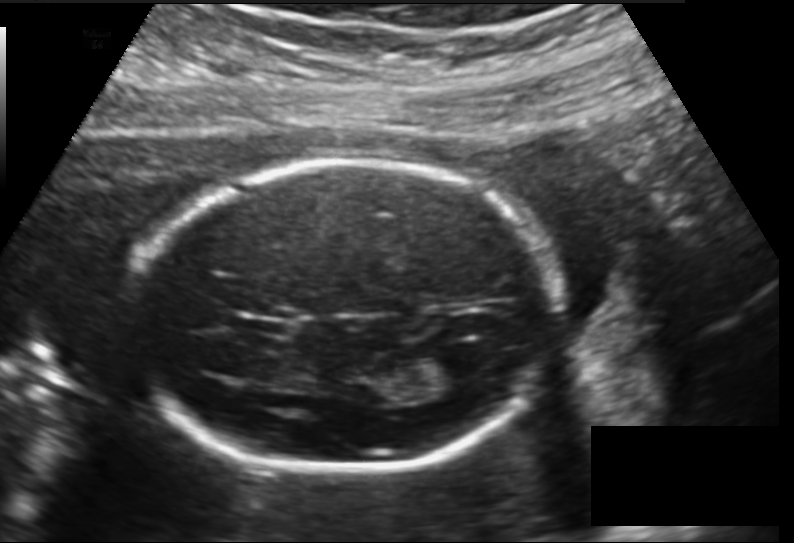
From this fetal ultrasound, estimate the head circumference (image width 124.7 mm).

Head circumference: 188.8 mm.